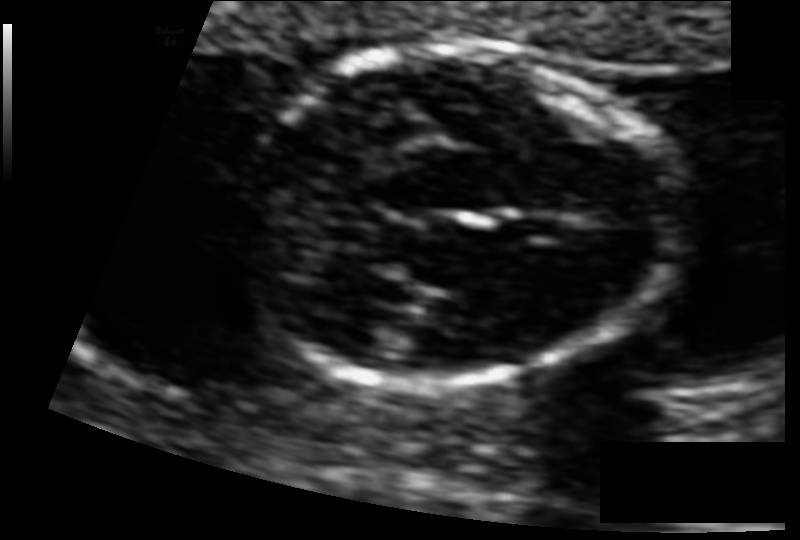
Fetal head ultrasound. Image width: 58.4 mm. Locate the fetal head.

Head: [240,48,677,390]